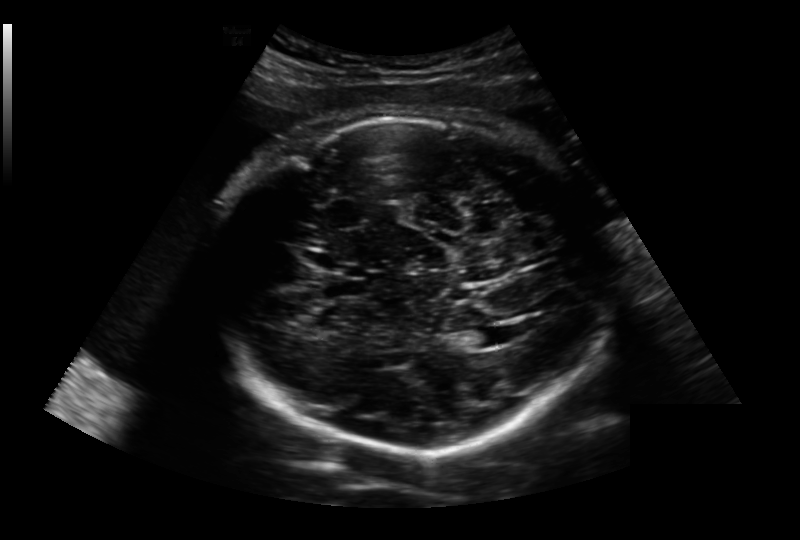
In this fetal head ultrasound, give the bounding box of the cavum septum pellucidum. Image width: 188.7 mm.

[320,277,372,300]